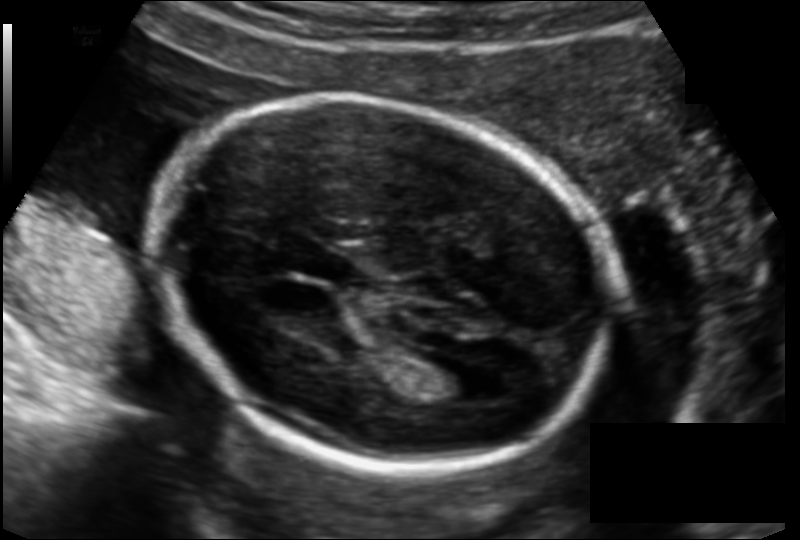
Estimate the fetal head circumference from this 2D ultrasound.

Head circumference: 180.3 mm (image width 107.7 mm).